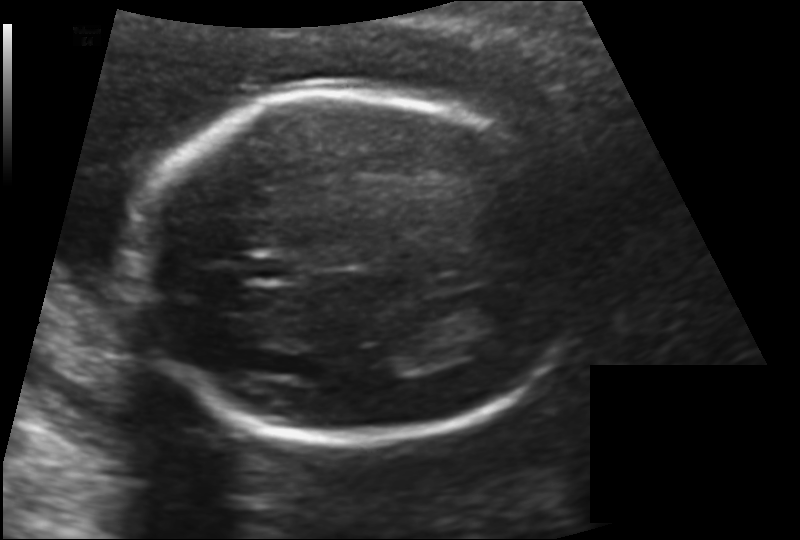
In this fetal head ultrasound, give the bounding box of the cavum septum pellucidum. Image width: 113.8 mm.

[244,254,294,282]